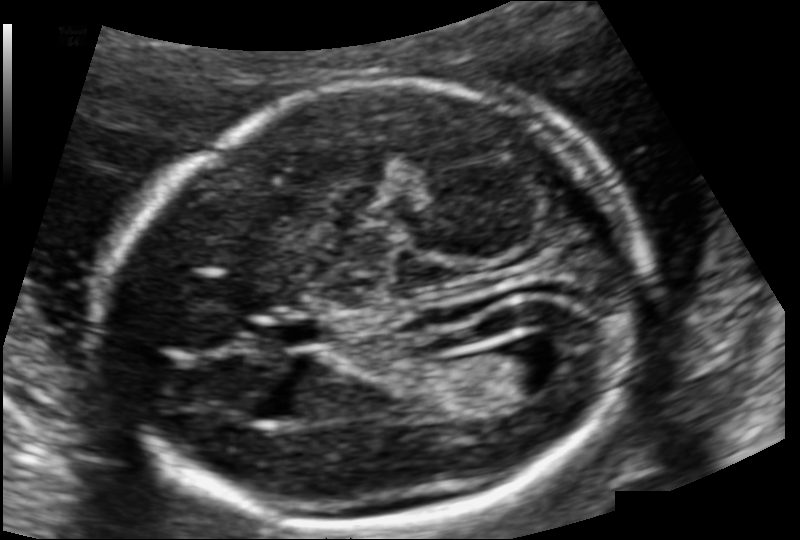
Fetal head ultrasound. Image width: 89.0 mm. Where is the lateral ventricle?

Lateral ventricle bounding box: [469,327,574,411]